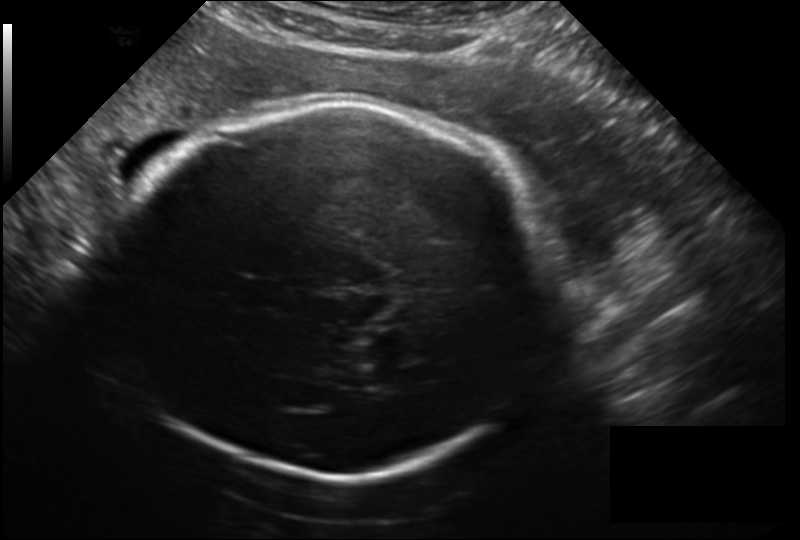
Fetal head ultrasound. Image width: 167.3 mm. Locate the fetal head.

Head: [116,101,546,475]